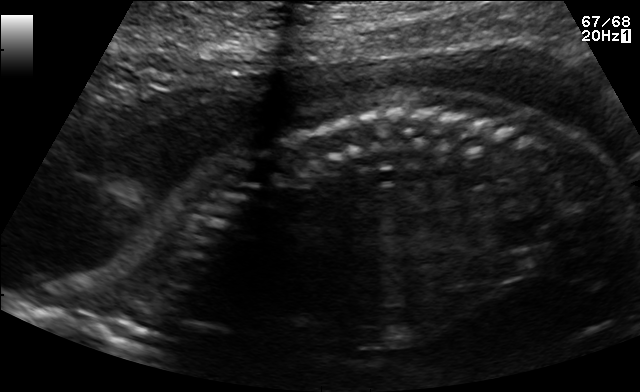
Classify this ultrasound image as one of these — fetal abdomen, fetal brain, fetal femur, fetal thorax, maternal cervix, or other. If it's fetal brain and one of the three standard brain planes (trans-thalamic, trans-cerebellum, trans-ventricular), name which.

Other